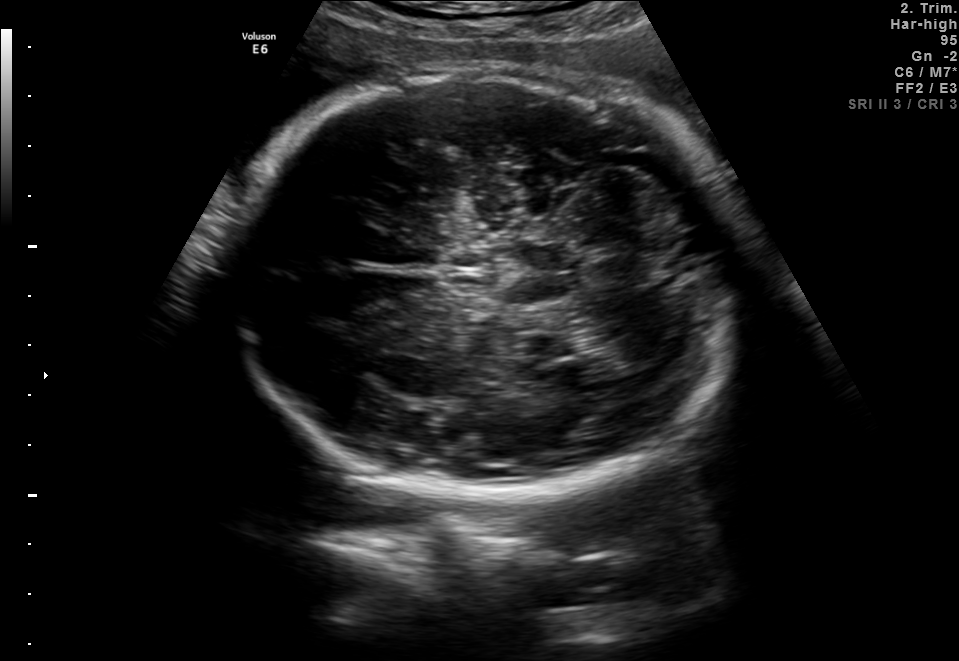
Fetal brain, trans-cerebellum plane. Locate the fetal head.

Head: [233,69,736,496]